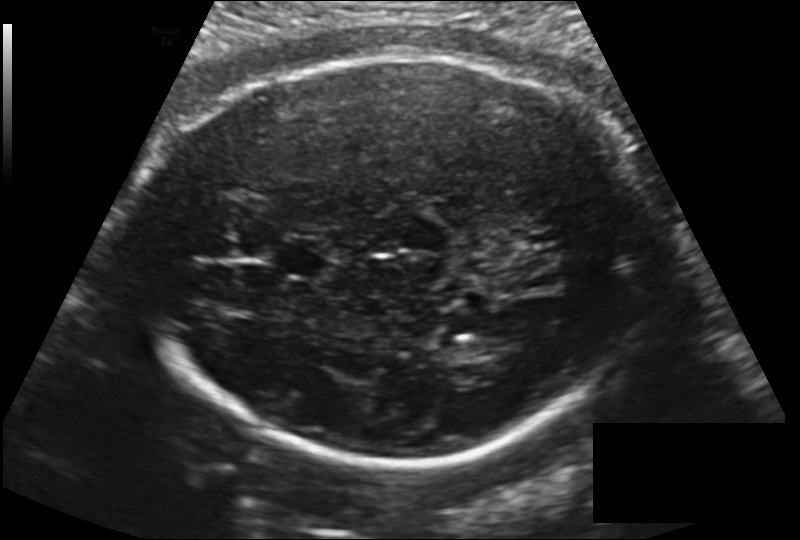
Estimate the fetal head circumference from this 2D ultrasound.

Head circumference: 267.7 mm (image width 144.8 mm).